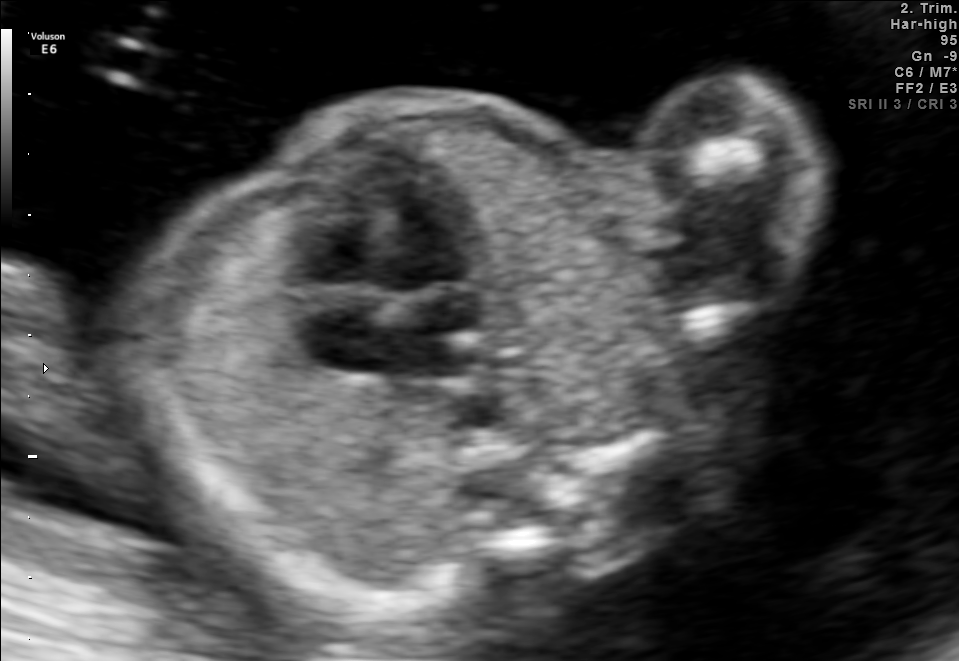
Classify this ultrasound image as one of these — fetal abdomen, fetal brain, fetal femur, fetal thorax, maternal cervix, or other. If it's fetal brain and one of the three standard brain planes (trans-thalamic, trans-cerebellum, trans-ventricular), name which.

Fetal thorax